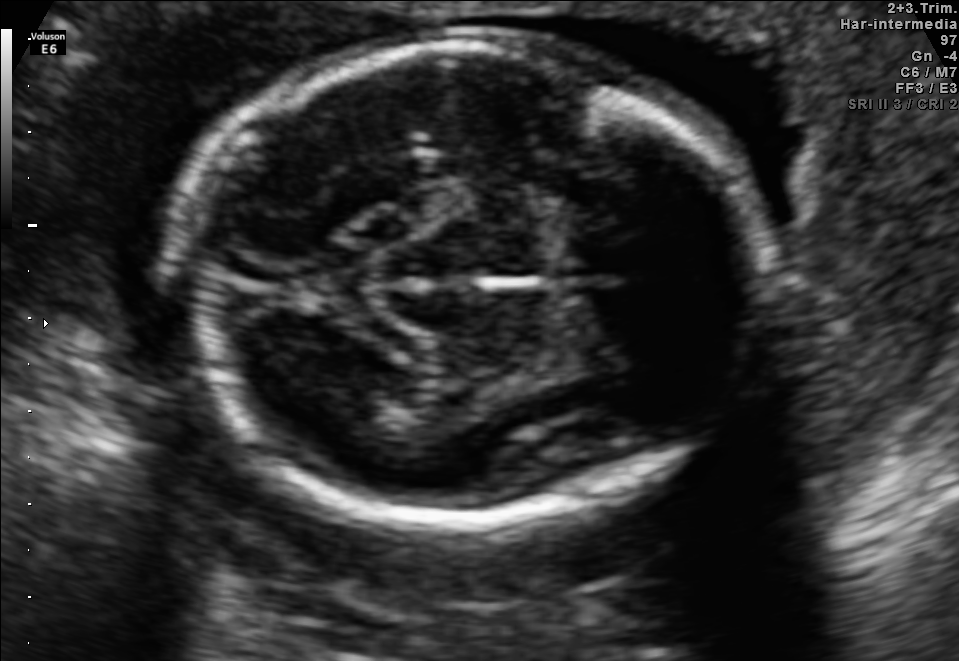
Fetal brain, trans-thalamic plane. Where is the fetal head?

Head bounding box: [184,35,759,524]